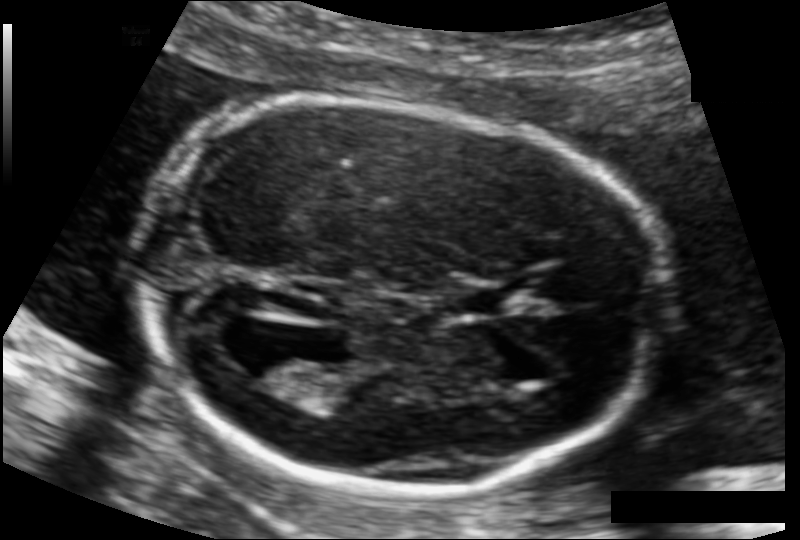
In this fetal head ultrasound, give bounding boxes for the head outline, cavum septum pellucidum (CSP), and lateral ventricle (LV), where visible. Image width: 85.7 mm.

Head: [143,98,657,491]
CSP: [455,287,512,313]
Lateral ventricle: [226,337,308,402]